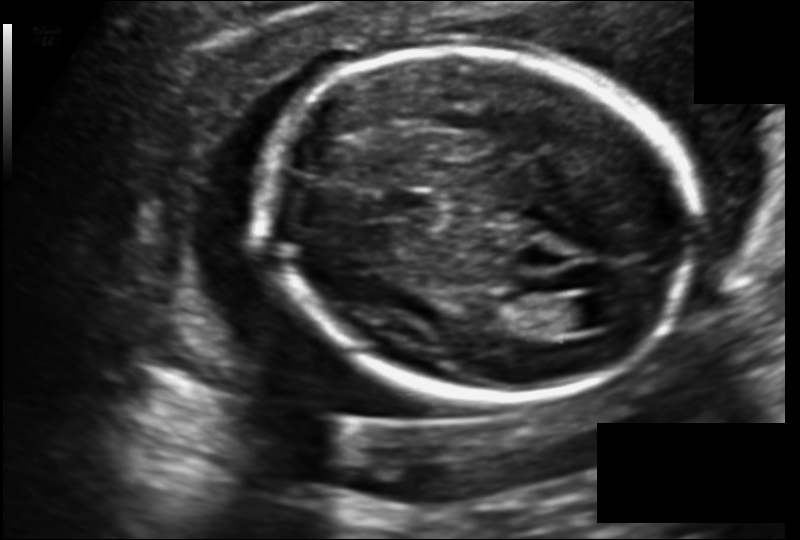
In this fetal head ultrasound, give the bounding box of the cavum septum pellucidum. Image width: 111.6 mm.

[386,191,439,220]